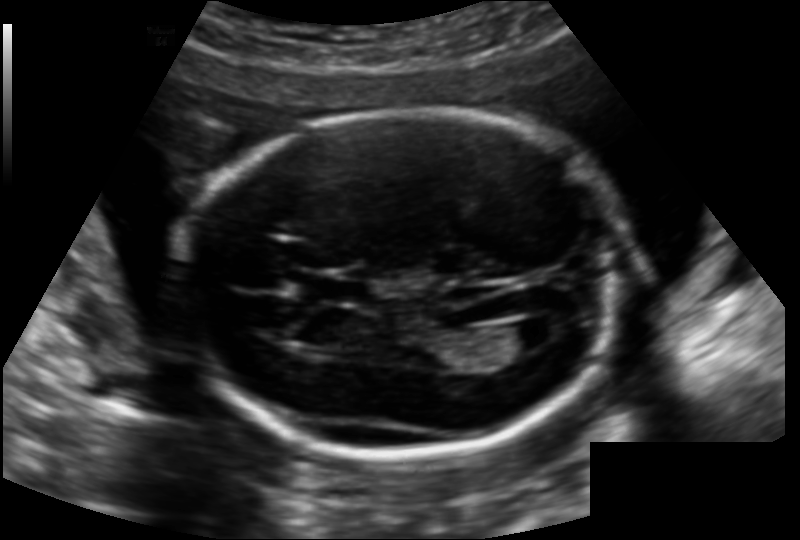
Fetal head ultrasound. Image width: 113.4 mm. Give [x1,y1,x2,y2] bounding boxes for each visible structure among: fetal head, CSP, LV.

Head: [184,109,618,453]
CSP: [302,274,368,305]
Lateral ventricle: [497,313,556,357]